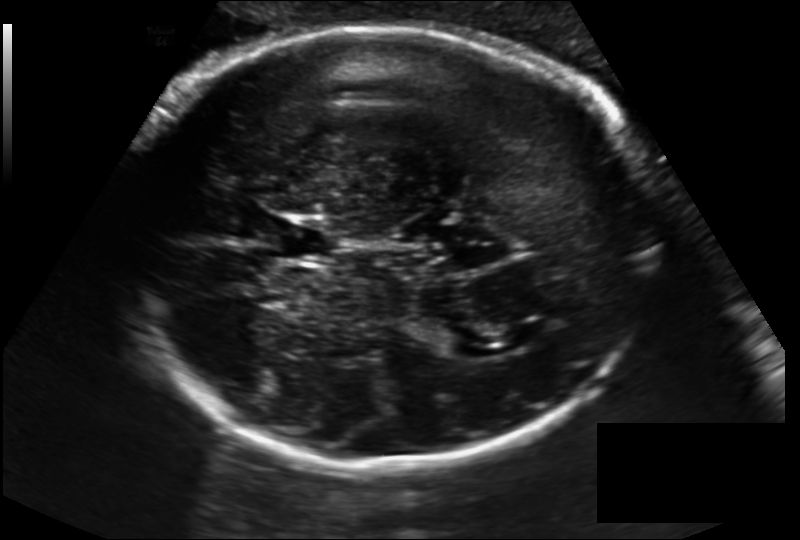
Fetal head ultrasound. Image width: 155.1 mm. Where is the fetal head?

Head bounding box: [117,27,665,464]